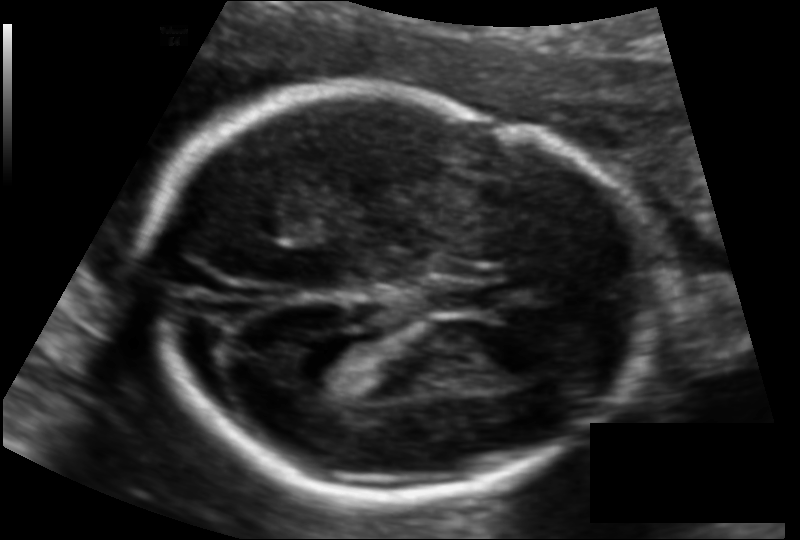
Estimate the fetal head circumference from this 2D ultrasound. Image width: 93.9 mm.

Head circumference: 178.0 mm.